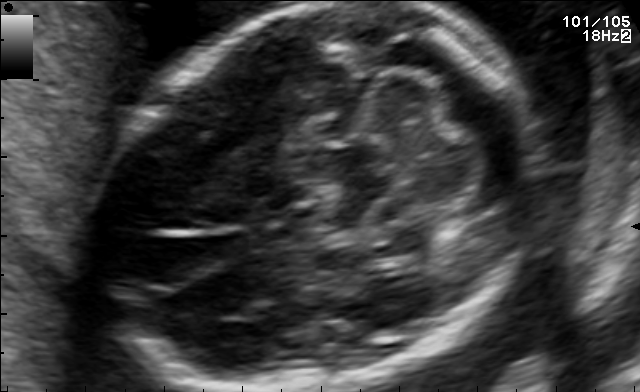
In this fetal brain, trans-cerebellum plane, give the bounding box of the fetal head.

[119,4,521,391]